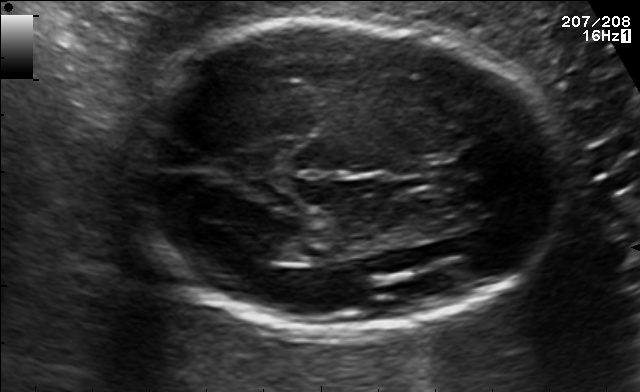
Fetal brain, trans-thalamic plane. Locate the fetal head and, if visible, the cavum septum pellucidum (CSP) and lateral ventricle (LV). Give bounding boxes as [x1,y1,x2,y2].

Head: [125,22,566,330]
Lateral ventricle: [259,237,314,263]